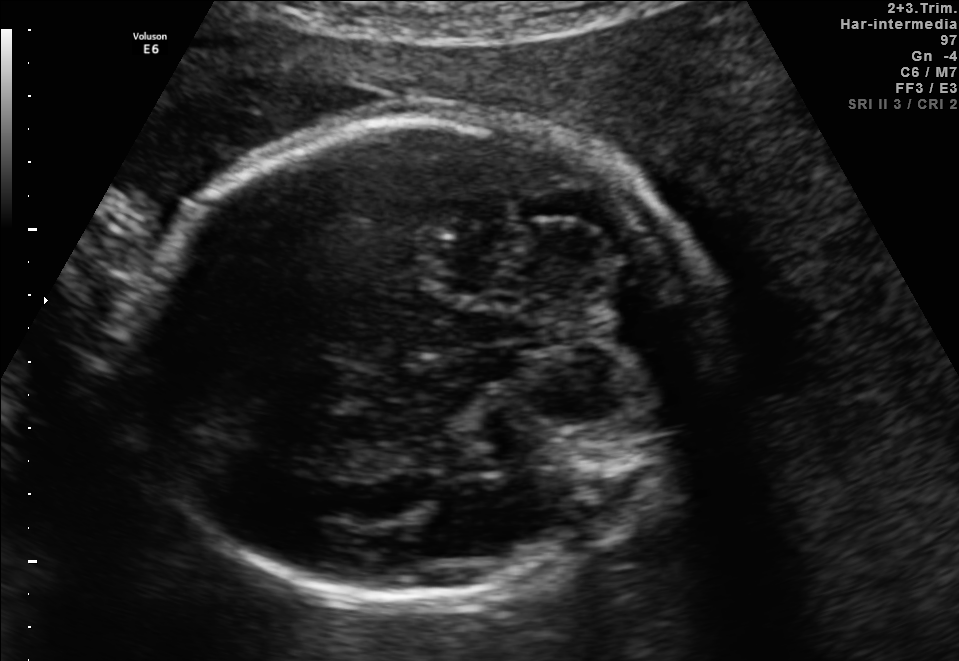
Fetal brain, trans-cerebellum plane. Where is the fetal head?

Head bounding box: [135,110,704,599]